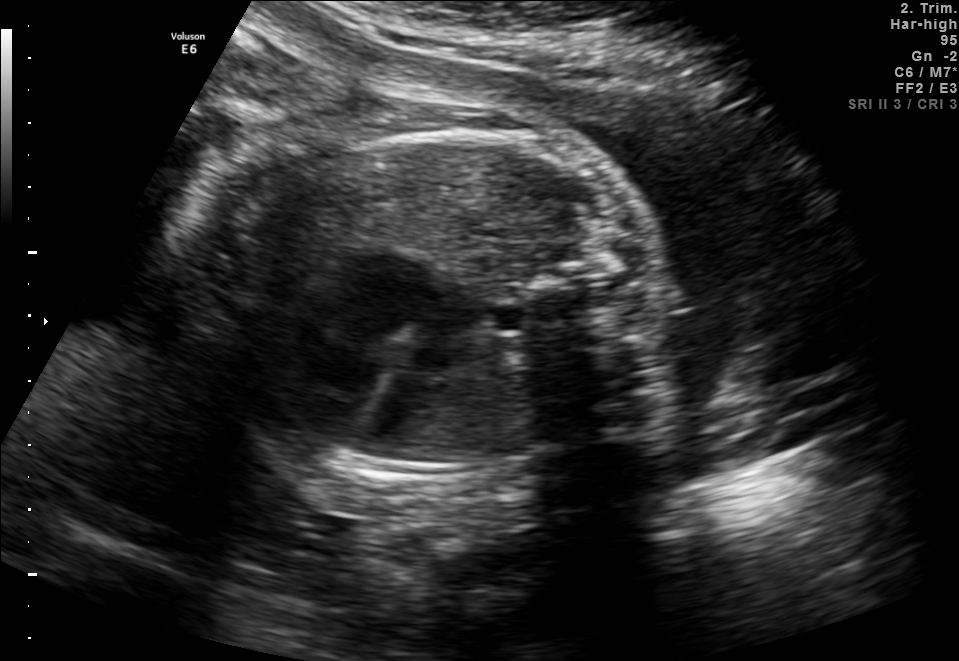
This is a 2D ultrasound frame. Does it show fetal abdomen, fetal brain, fetal femur, fetal thorax, maternal cervix, or other? If it's fetal brain and one of the three standard brain planes (trans-thalamic, trans-cerebellum, trans-ventricular), name which.

Fetal thorax